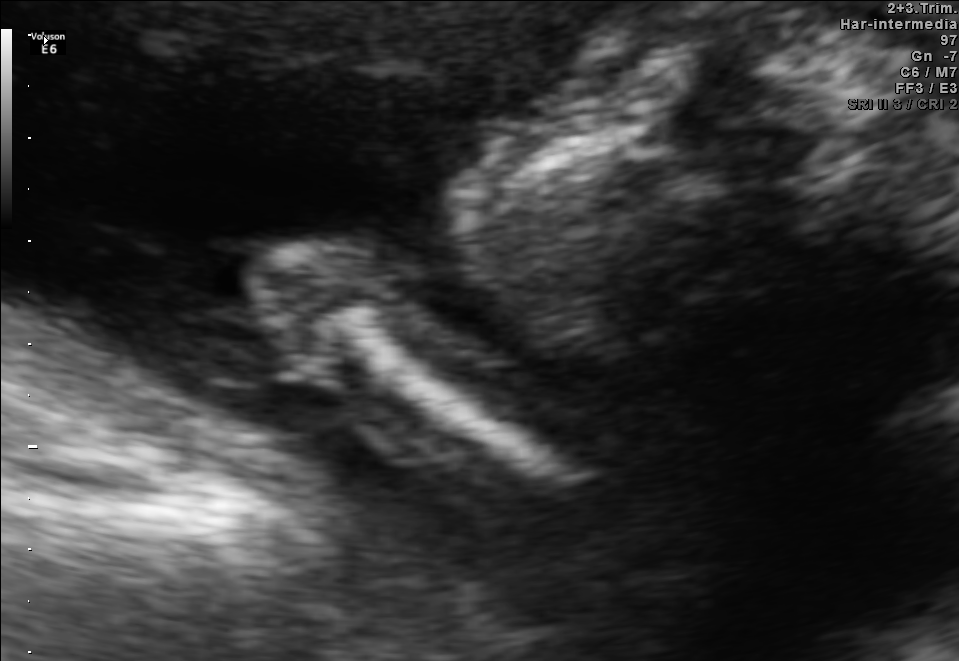
Which standard ultrasound plane is shown: fetal abdomen, fetal brain, fetal femur, fetal thorax, maternal cervix, or other? If it's fetal brain and one of the three standard brain planes (trans-thalamic, trans-cerebellum, trans-ventricular), name which.

Other